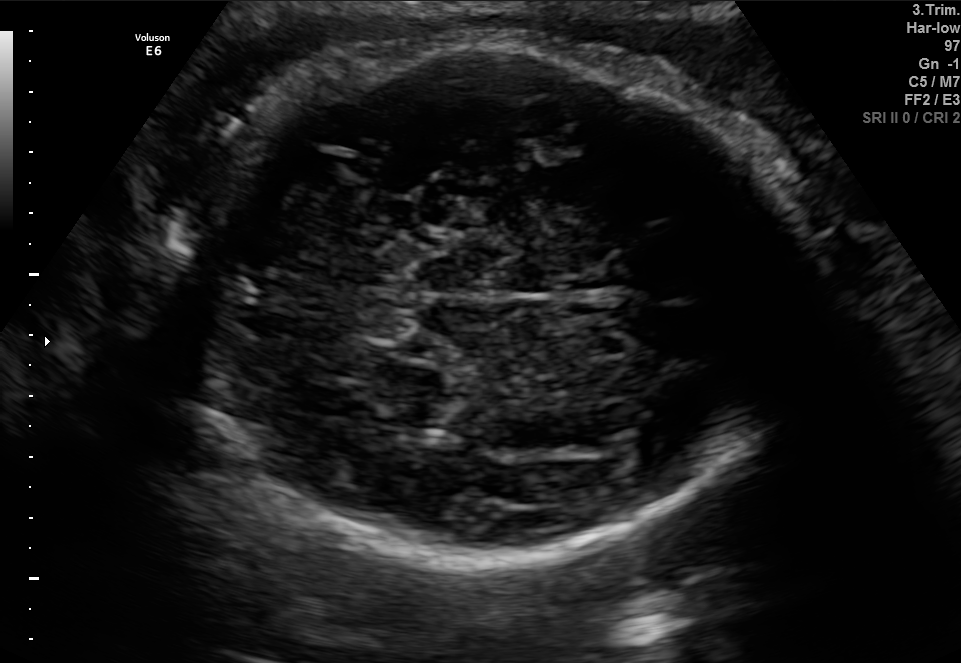
Fetal brain, trans-cerebellum plane. Give [x1,y1,x2,y2] bounding boxes for each visible structure among: fetal head, CSP, LV.

Head: [161,40,790,561]